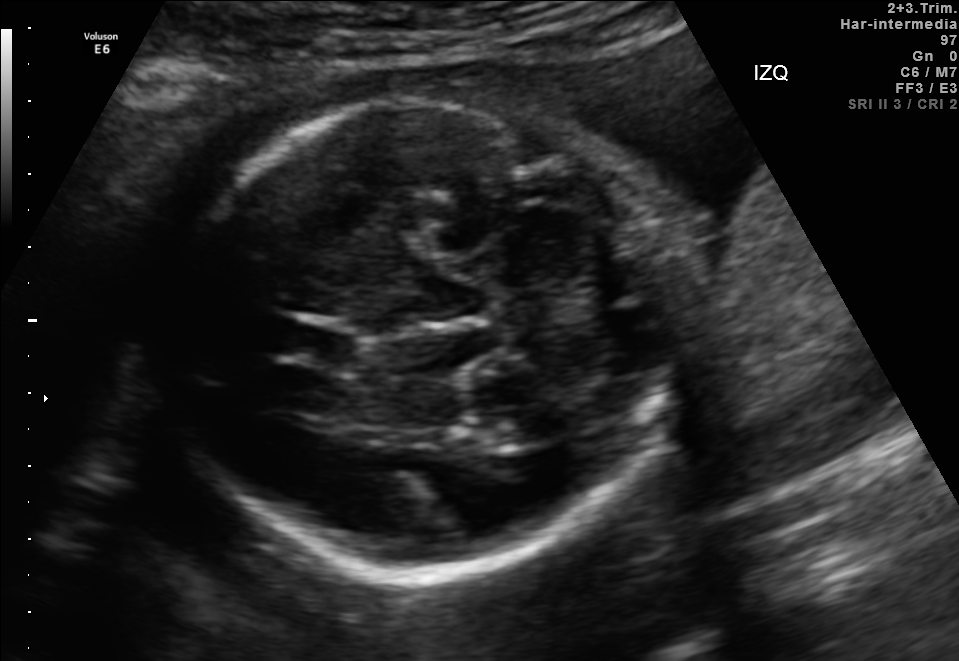
Fetal brain, trans-cerebellum plane. Where is the fetal head?

Head bounding box: [169,94,704,577]